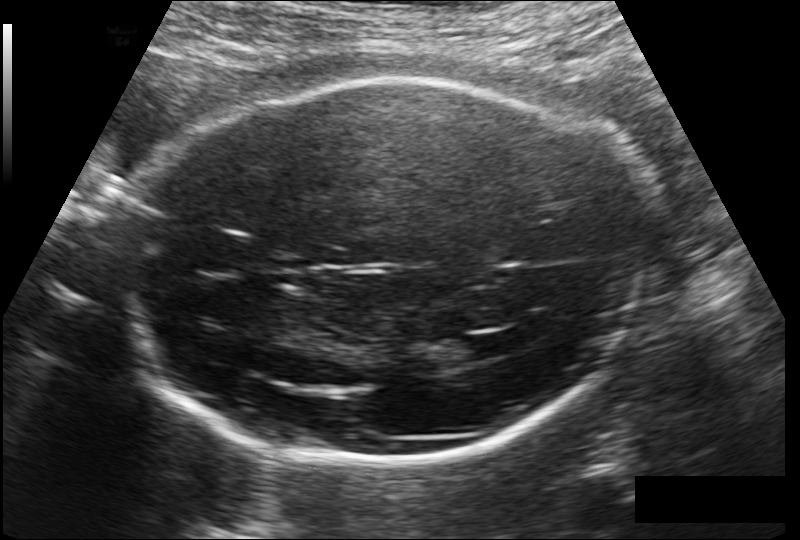
In this fetal head ultrasound, give the bounding box of the lateral ventricle. Image width: 142.1 mm.

[441,334,492,366]